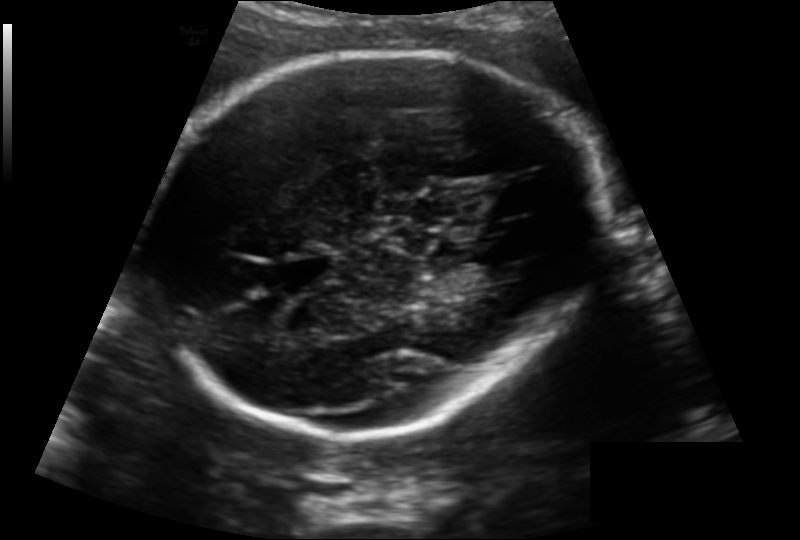
In this fetal head ultrasound, give the bounding box of the cavum septum pellucidum. Image width: 130.3 mm.

[272,247,340,296]